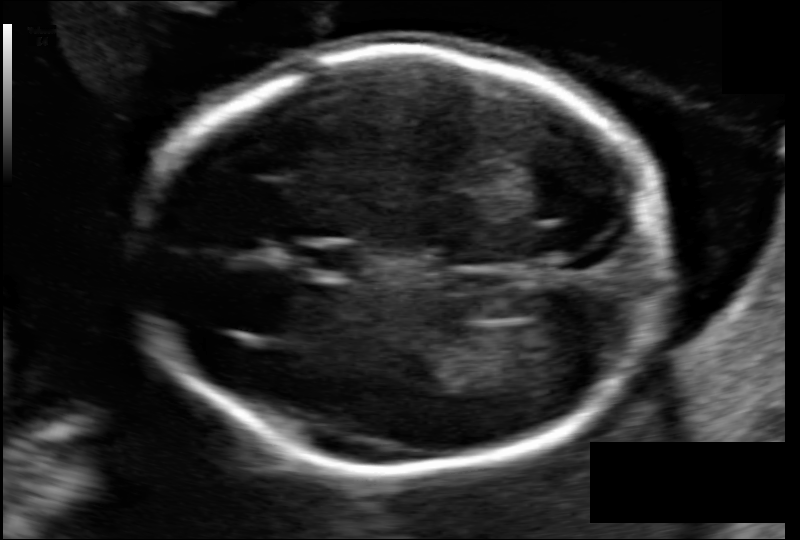
Fetal head ultrasound. Image width: 82.2 mm. Where is the cavum septum pellucidum?

CSP bounding box: [296,246,354,272]